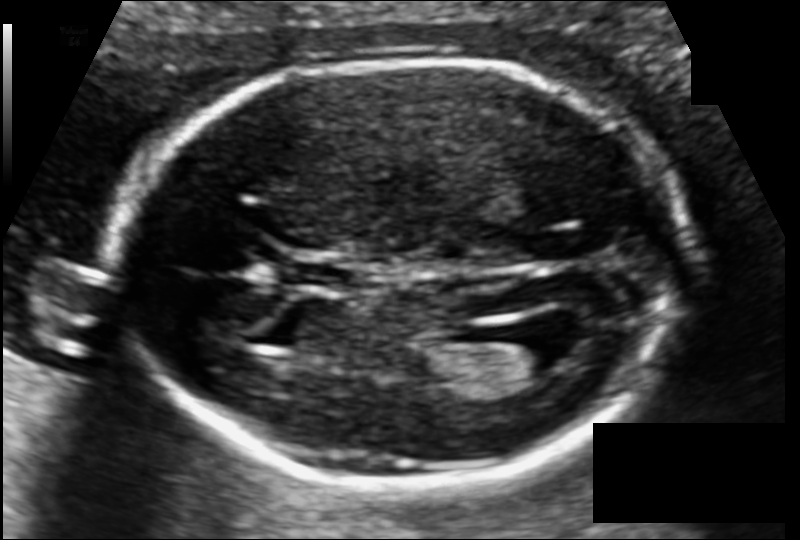
Fetal head ultrasound. Image width: 82.9 mm. Where is the cavum septum pellucidum?

CSP bounding box: [288,262,347,287]